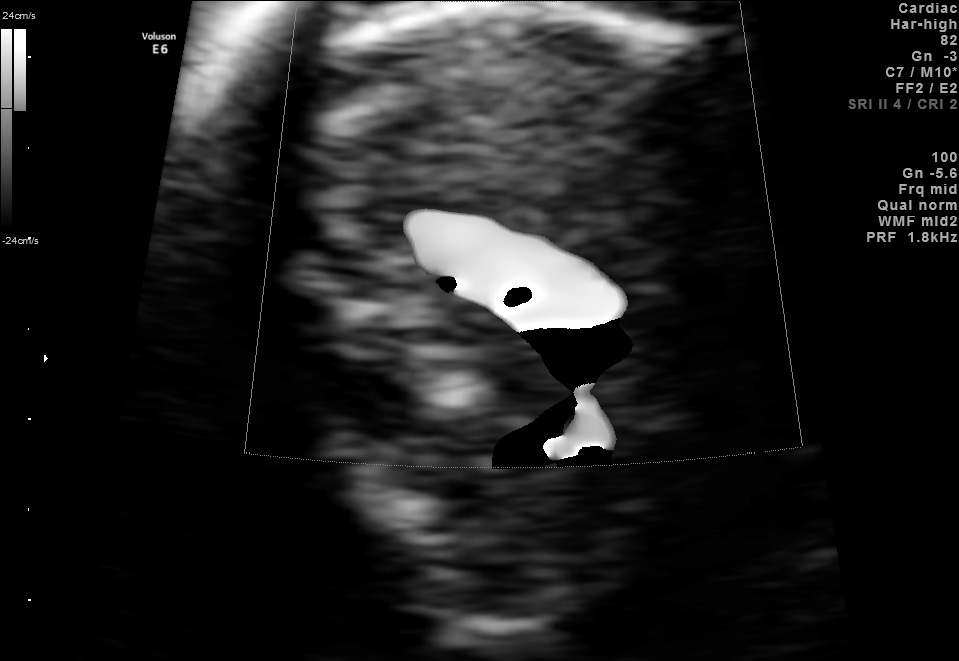
Identify the standard plane in this ultrasound image: fetal abdomen, fetal brain, fetal femur, fetal thorax, maternal cervix, or other. If it's fetal brain and one of the three standard brain planes (trans-thalamic, trans-cerebellum, trans-ventricular), name which.

Other